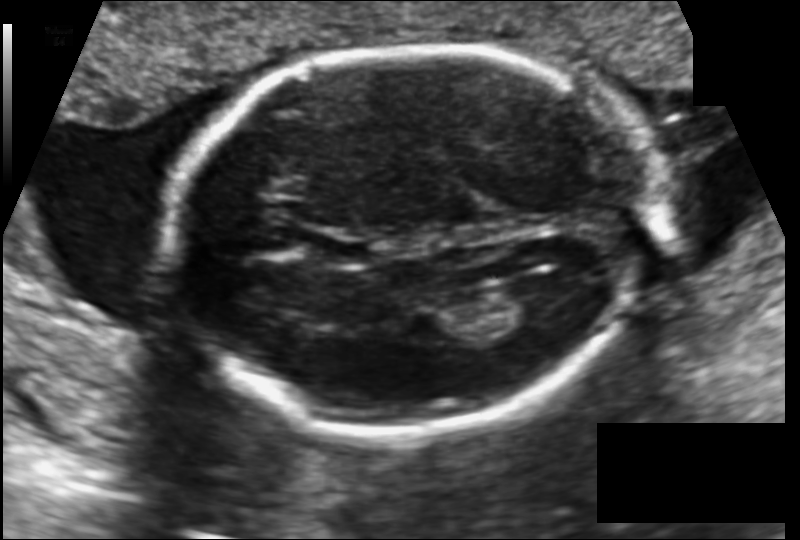
Fetal head ultrasound. Image width: 106.0 mm. Locate the lateral ventricle.

Lateral ventricle: [490,272,572,332]